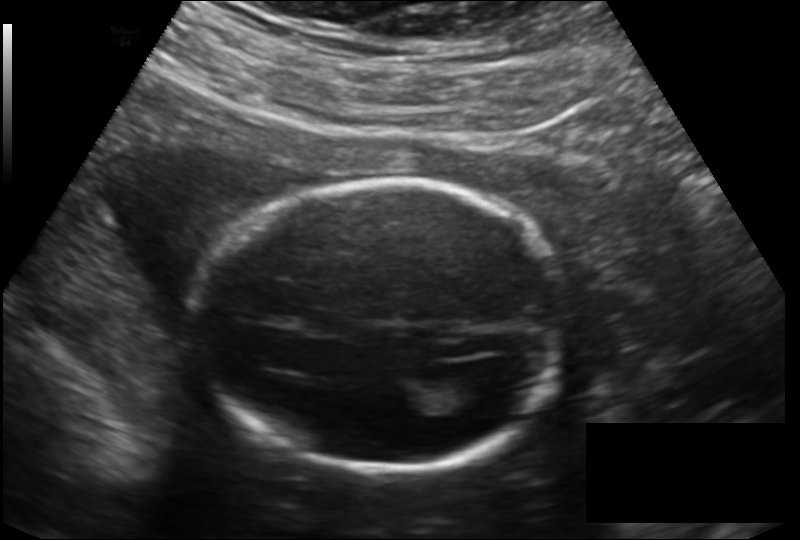
In this fetal head ultrasound, give the bounding box of the lateral ventricle. Image width: 133.1 mm.

[434,370,502,418]